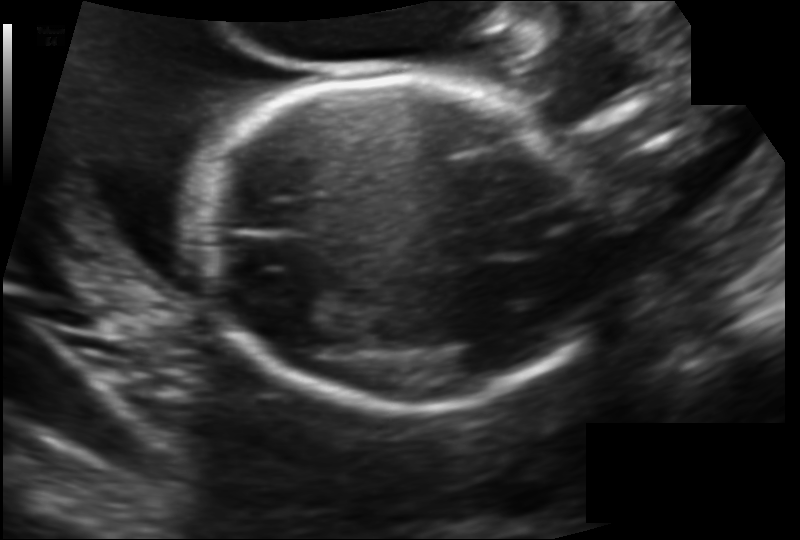
From this fetal ultrasound, estimate the head circumference (image width 110.4 mm).

Head circumference: 165.2 mm.